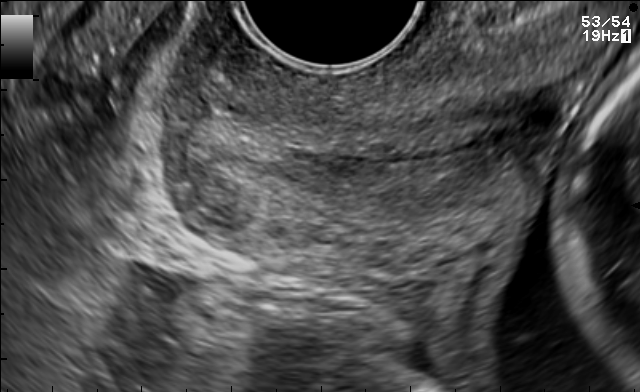
Classify this ultrasound image as one of these — fetal abdomen, fetal brain, fetal femur, fetal thorax, maternal cervix, or other. If it's fetal brain and one of the three standard brain planes (trans-thalamic, trans-cerebellum, trans-ventricular), name which.

Maternal cervix